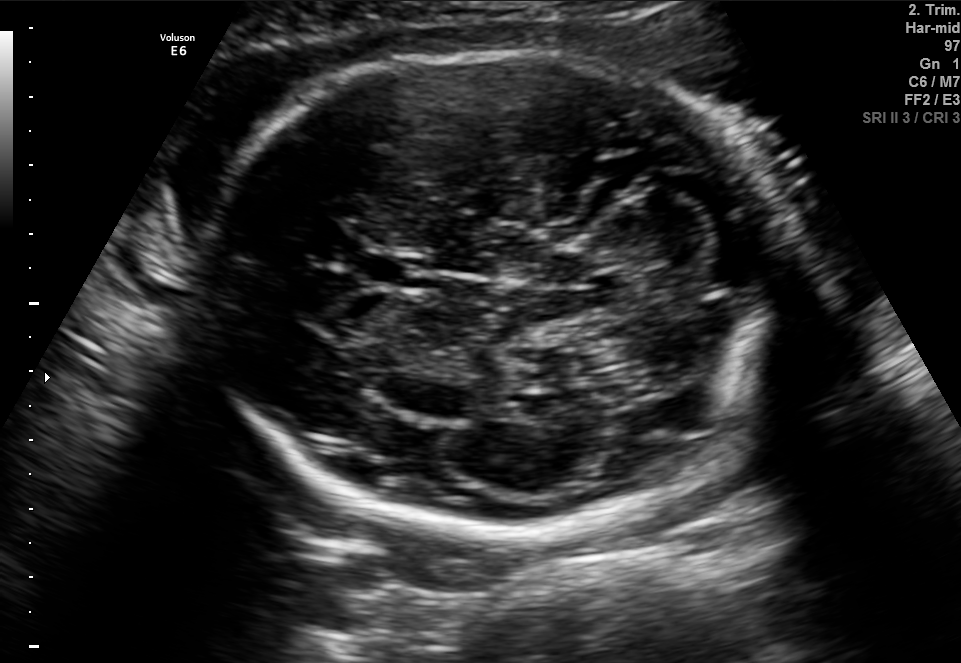
In this fetal brain, trans-cerebellum plane, give the bounding box of the cavum septum pellucidum.

[360,249,428,290]